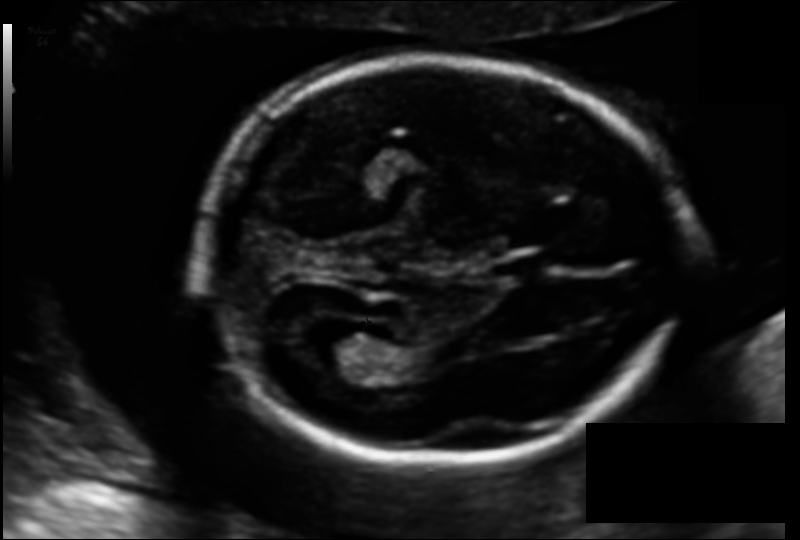
In this fetal head ultrasound, give bounding boxes for the head outline, cavum septum pellucidum (CSP), and lateral ventricle (LV), where visible. Image width: 97.9 mm.

Head: [198,60,687,464]
CSP: [492,251,548,286]
Lateral ventricle: [297,313,386,386]